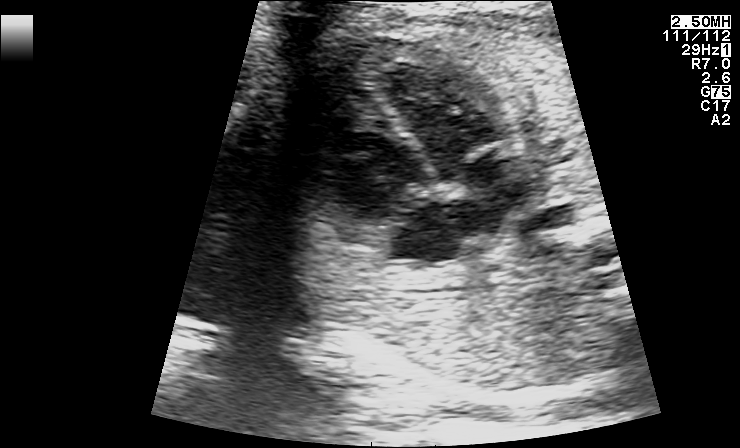
Which standard ultrasound plane is shown: fetal abdomen, fetal brain, fetal femur, fetal thorax, maternal cervix, or other? If it's fetal brain and one of the three standard brain planes (trans-thalamic, trans-cerebellum, trans-ventricular), name which.

Fetal thorax